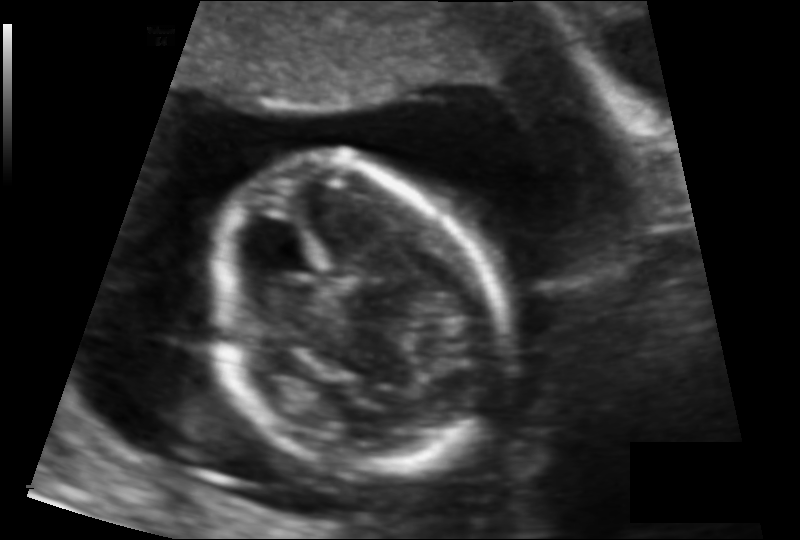
Fetal head ultrasound. Image width: 82.6 mm. Locate the fetal head and, if visible, the cavum septum pellucidum (CSP) and lateral ventricle (LV). Give bounding boxes as [x1,y1,x2,y2].

Head: [211,157,504,473]